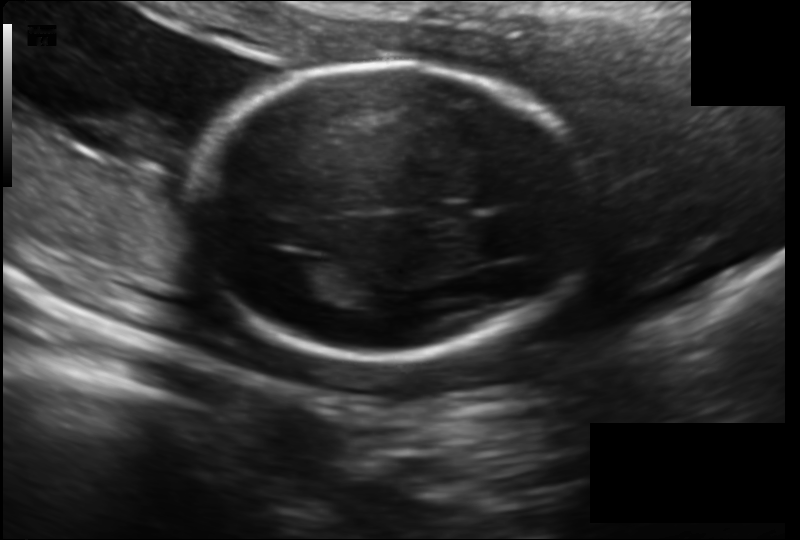
Fetal head ultrasound. Image width: 126.8 mm. Give [x1,y1,x2,y2] bounding boxes for each visible structure among: fetal head, CSP, LV.

Head: [190,63,586,358]